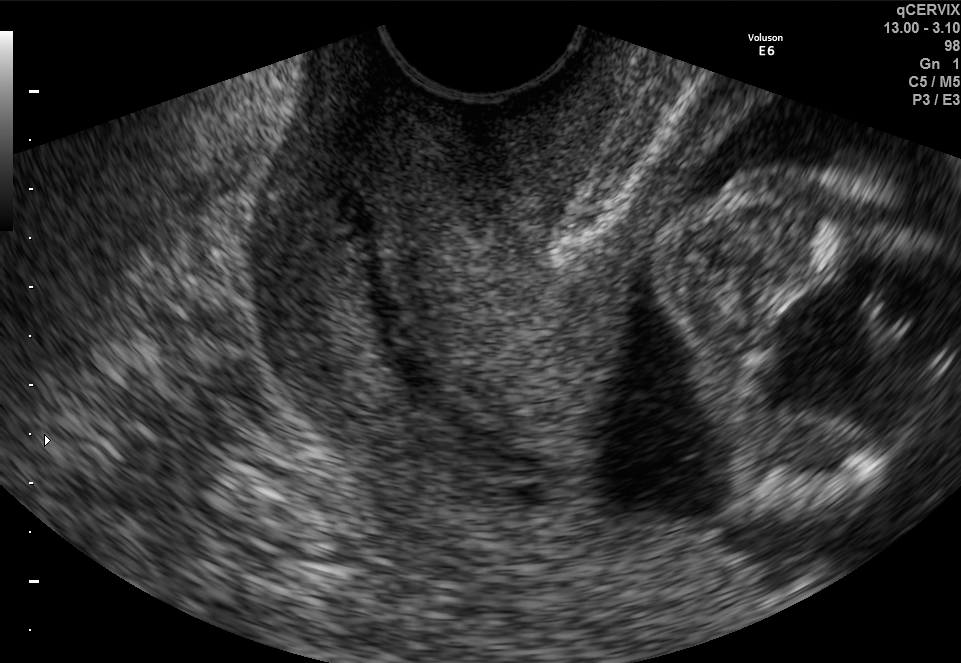
This is a 2D ultrasound frame. Does it show fetal abdomen, fetal brain, fetal femur, fetal thorax, maternal cervix, or other? If it's fetal brain and one of the three standard brain planes (trans-thalamic, trans-cerebellum, trans-ventricular), name which.

Maternal cervix